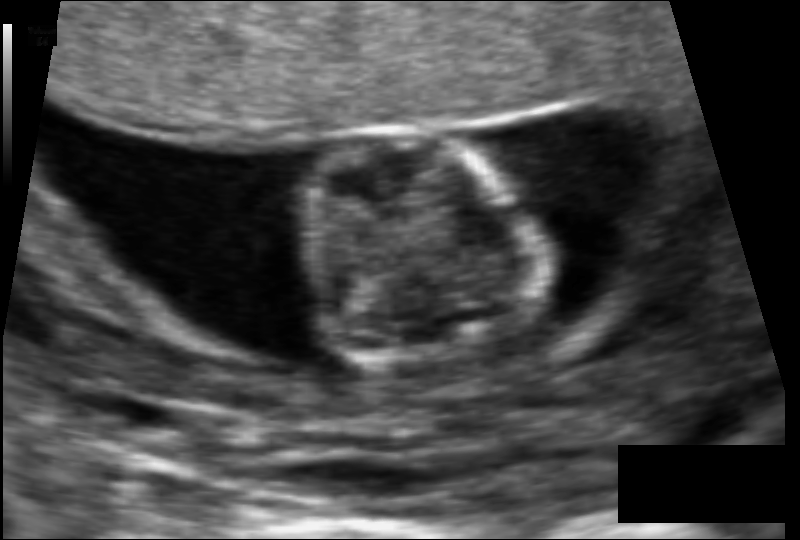
In this fetal head ultrasound, give the bounding box of the fetal head. Image width: 63.1 mm.

[296,128,531,373]